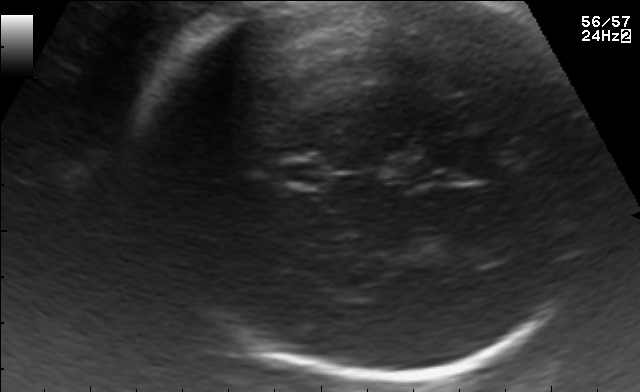
Fetal brain, trans-thalamic plane. Where is the cavum septum pellucidum?

CSP bounding box: [283,164,321,182]